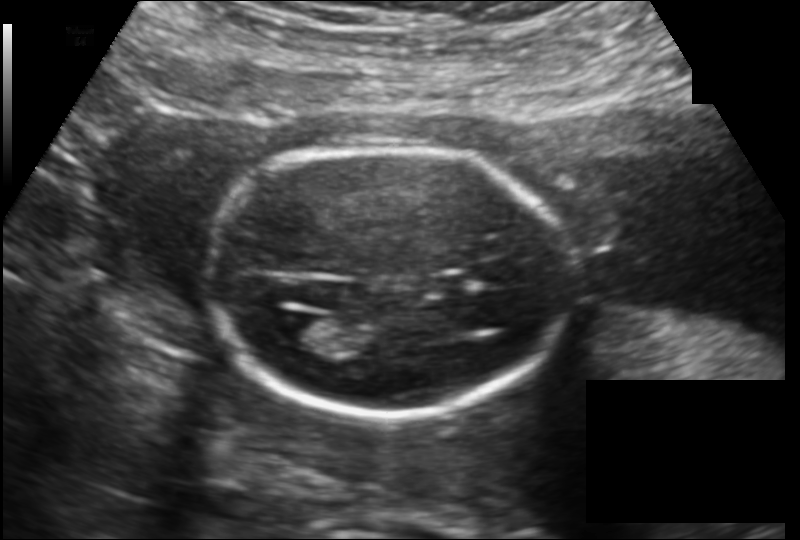
Fetal head ultrasound. Image width: 119.1 mm. Give [x1,y1,x2,y2] bounding boxes for each visible structure among: fetal head, CSP, LV.

Head: [206,149,571,416]
Lateral ventricle: [272,310,326,347]